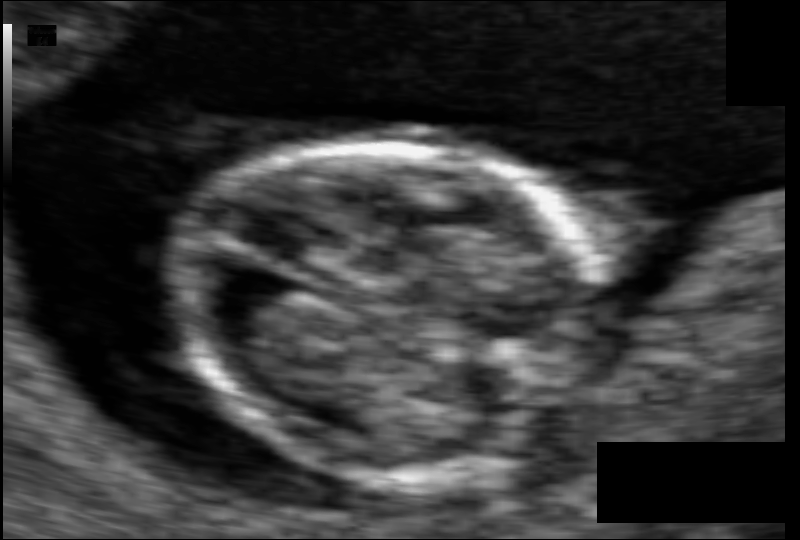
Estimate the fetal head circumference from this 2D ultrasound.

Head circumference: 68.4 mm (image width 43.6 mm).